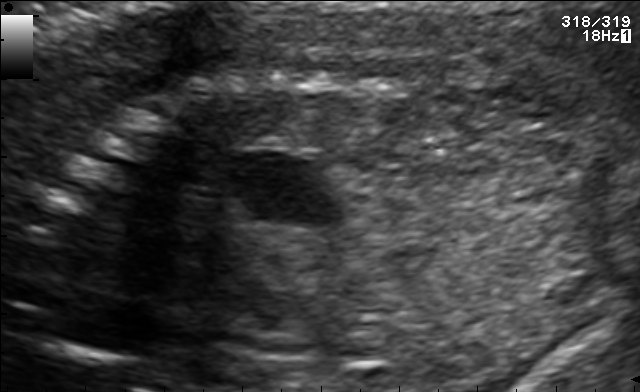
This is a 2D ultrasound frame. Does it show fetal abdomen, fetal brain, fetal femur, fetal thorax, maternal cervix, or other? If it's fetal brain and one of the three standard brain planes (trans-thalamic, trans-cerebellum, trans-ventricular), name which.

Other